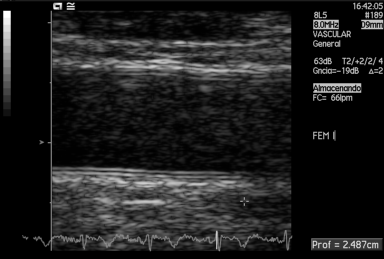
This is a 2D ultrasound frame. Does it show fetal abdomen, fetal brain, fetal femur, fetal thorax, maternal cervix, or other? If it's fetal brain and one of the three standard brain planes (trans-thalamic, trans-cerebellum, trans-ventricular), name which.

Other